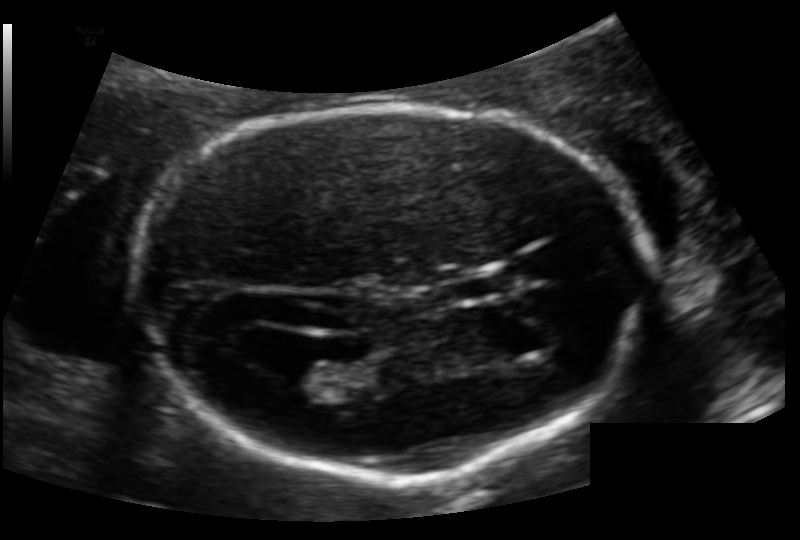
What is the fetal head circumference? Image width is 99.1 mm.

178.7 mm